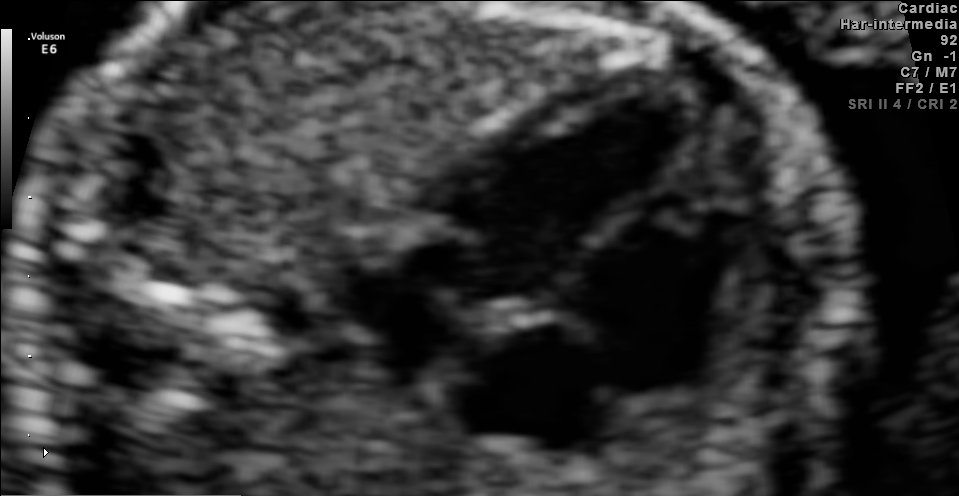
Which standard ultrasound plane is shown: fetal abdomen, fetal brain, fetal femur, fetal thorax, maternal cervix, or other? If it's fetal brain and one of the three standard brain planes (trans-thalamic, trans-cerebellum, trans-ventricular), name which.

Fetal thorax